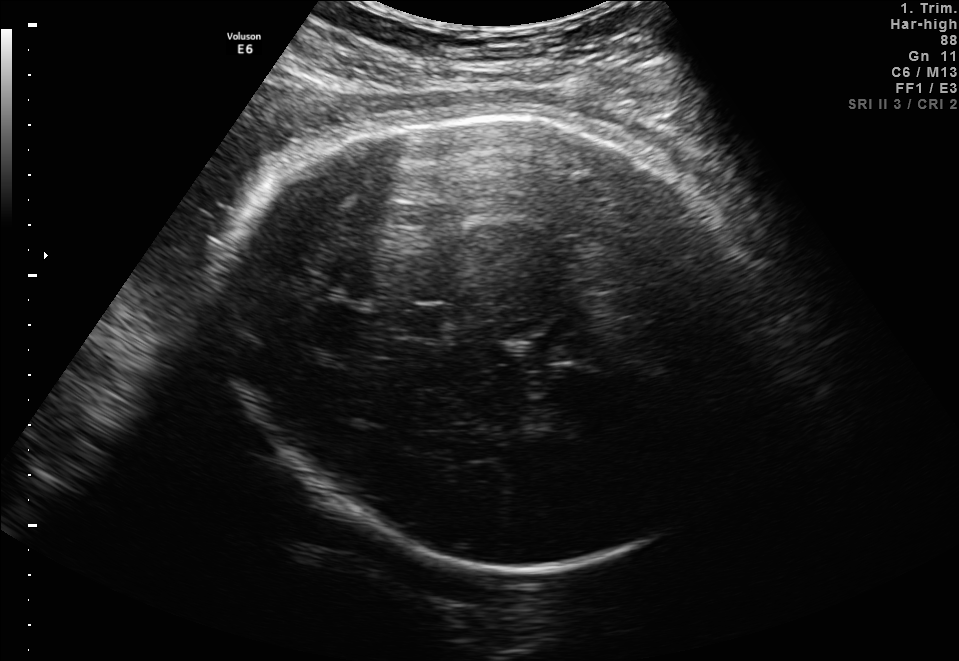
Which standard ultrasound plane is shown: fetal abdomen, fetal brain, fetal femur, fetal thorax, maternal cervix, or other? If it's fetal brain and one of the three standard brain planes (trans-thalamic, trans-cerebellum, trans-ventricular), name which.

Fetal brain (trans-thalamic plane)